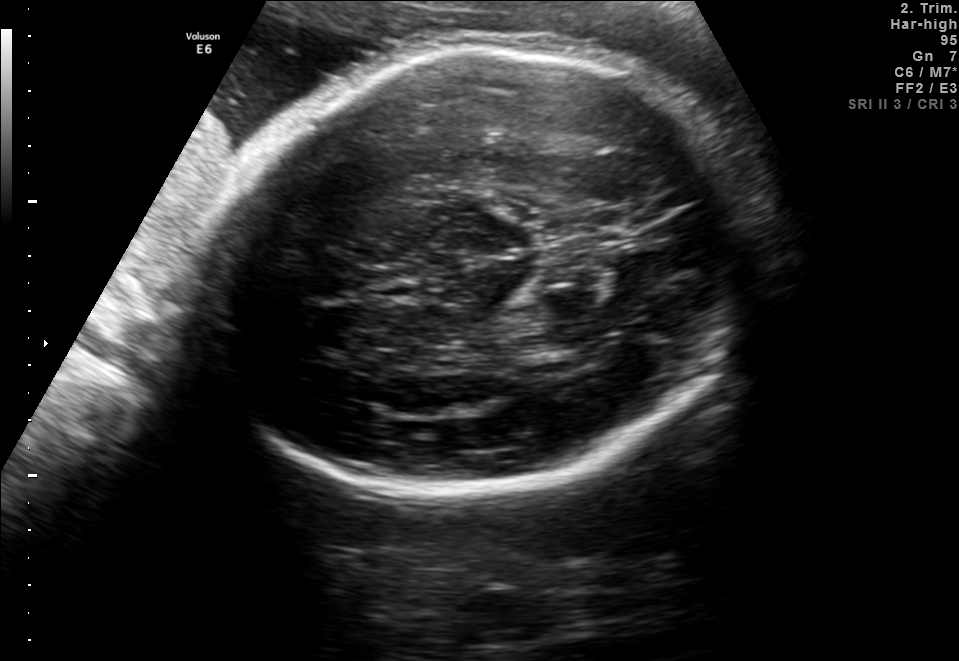
In this fetal brain, trans-thalamic plane, give the bounding box of the fetal head.

[199,41,754,498]